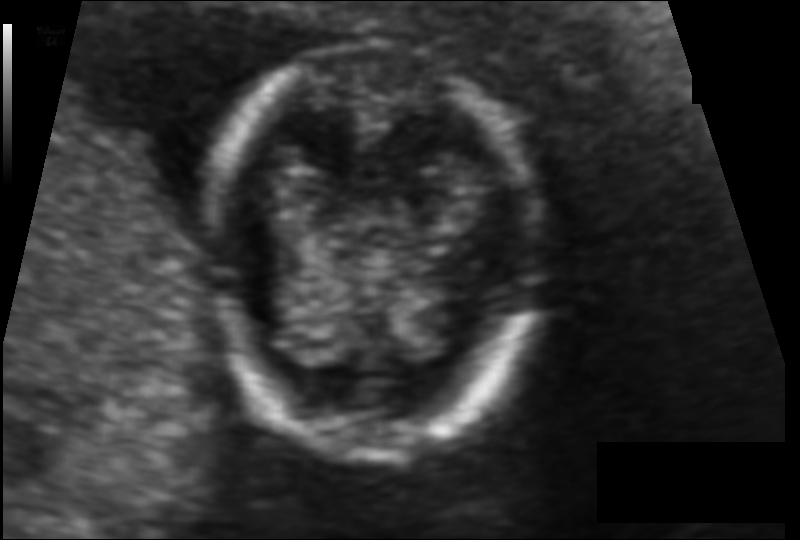
Fetal head ultrasound. Image width: 63.9 mm. Locate the fetal head.

Head: [212,46,535,460]